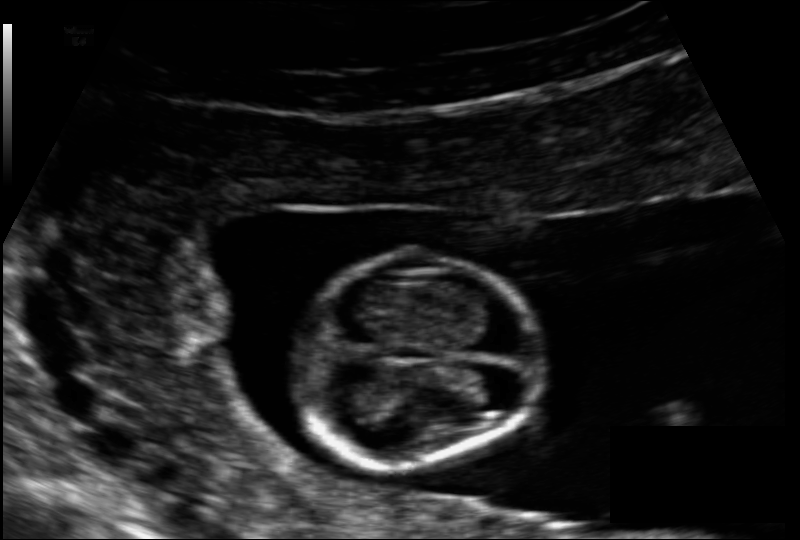
From this fetal ultrasound, estimate the head circumference (image width 73.0 mm).

Head circumference: 69.0 mm.